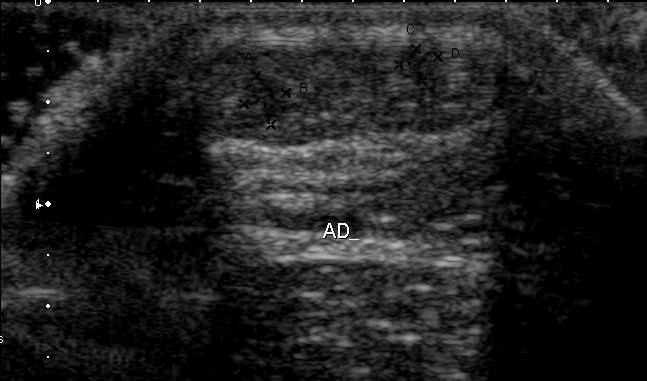
Classify this ultrasound image as one of these — fetal abdomen, fetal brain, fetal femur, fetal thorax, maternal cervix, or other. If it's fetal brain and one of the three standard brain planes (trans-thalamic, trans-cerebellum, trans-ventricular), name which.

Other